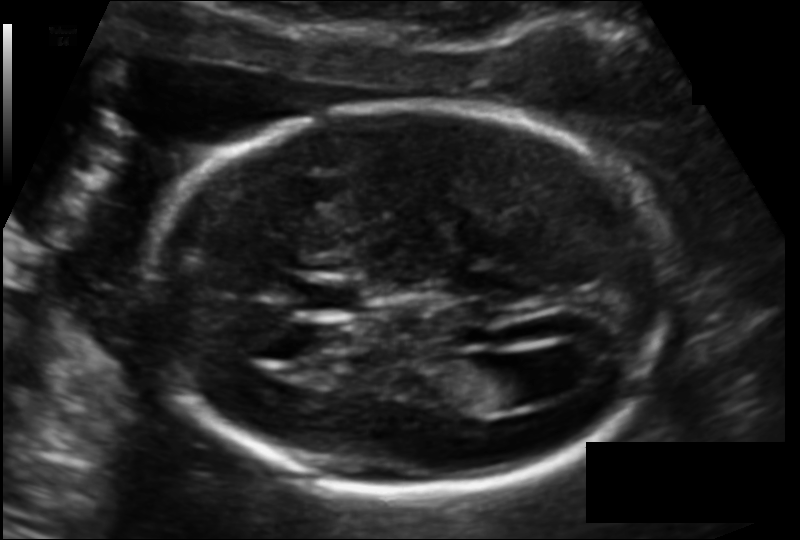
Measure the fetal head circumference shown in this ultrasound image. Image width: 94.5 mm.

Head circumference: 171.7 mm.